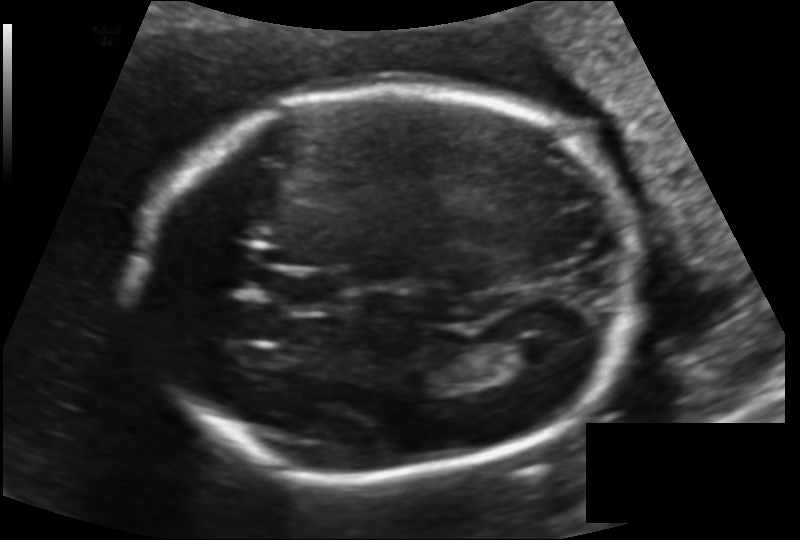
In this fetal head ultrasound, give bounding boxes for the head outline, cavum septum pellucidum (CSP), and lateral ventricle (LV), where visible. Image width: 115.0 mm.

Head: [142,88,642,473]
CSP: [270,270,347,313]
Lateral ventricle: [501,330,560,373]